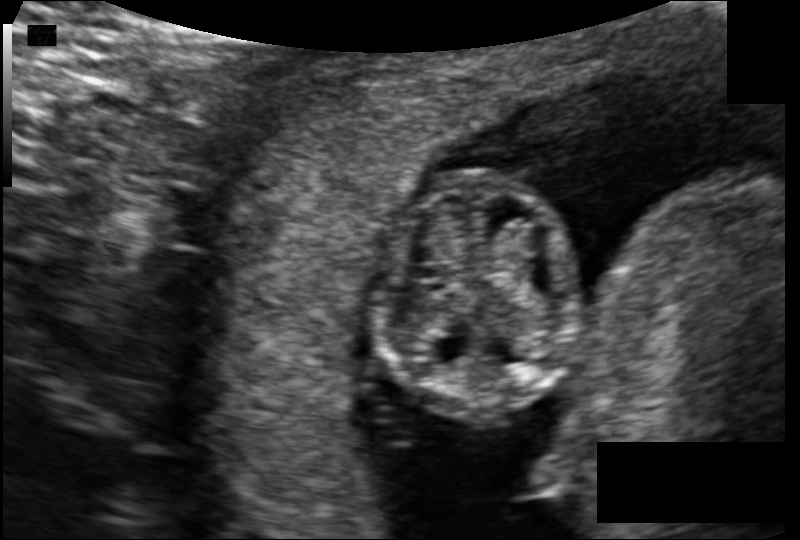
What is the fetal head circumference? Image width is 81.0 mm.

74.3 mm